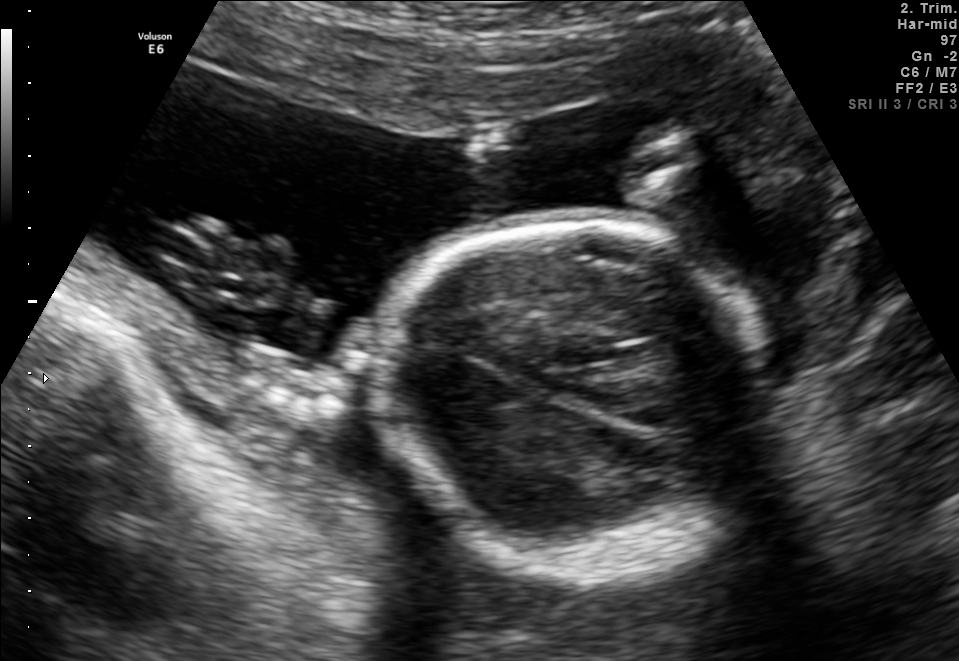
Fetal brain, trans-thalamic plane. Give [x1,y1,x2,y2] bounding boxes for each visible structure among: fetal head, CSP, LV.

Head: [369,220,776,575]